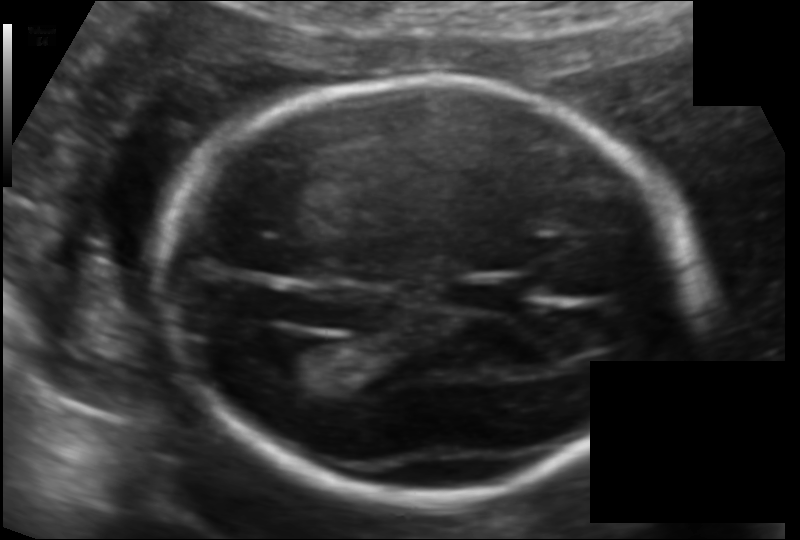
Fetal head ultrasound. Image width: 94.6 mm. Where is the cavum septum pellucidum?

CSP bounding box: [457,280,523,307]